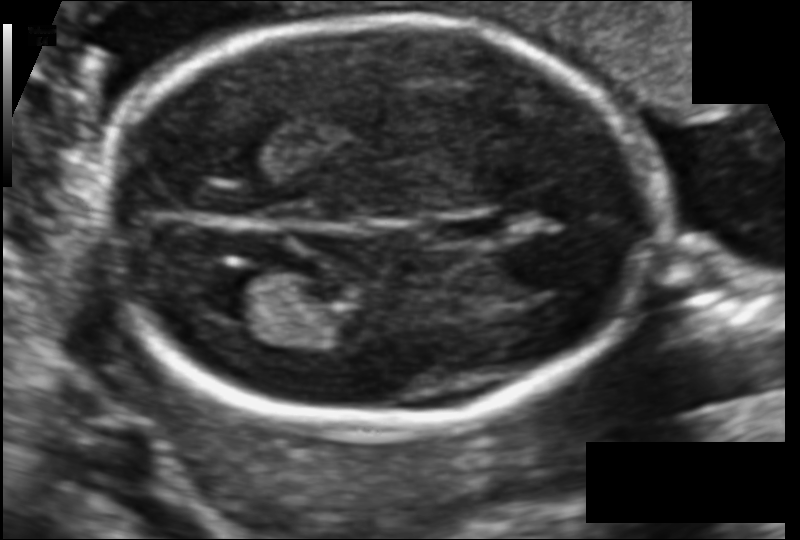
Fetal head ultrasound. Image width: 84.6 mm. Locate the fetal head and, if visible, the cavum septum pellucidum (CSP) and lateral ventricle (LV). Give bounding boxes as [x1,y1,x2,y2].

Head: [99,17,662,431]
CSP: [426,209,507,247]
Lateral ventricle: [192,258,287,331]